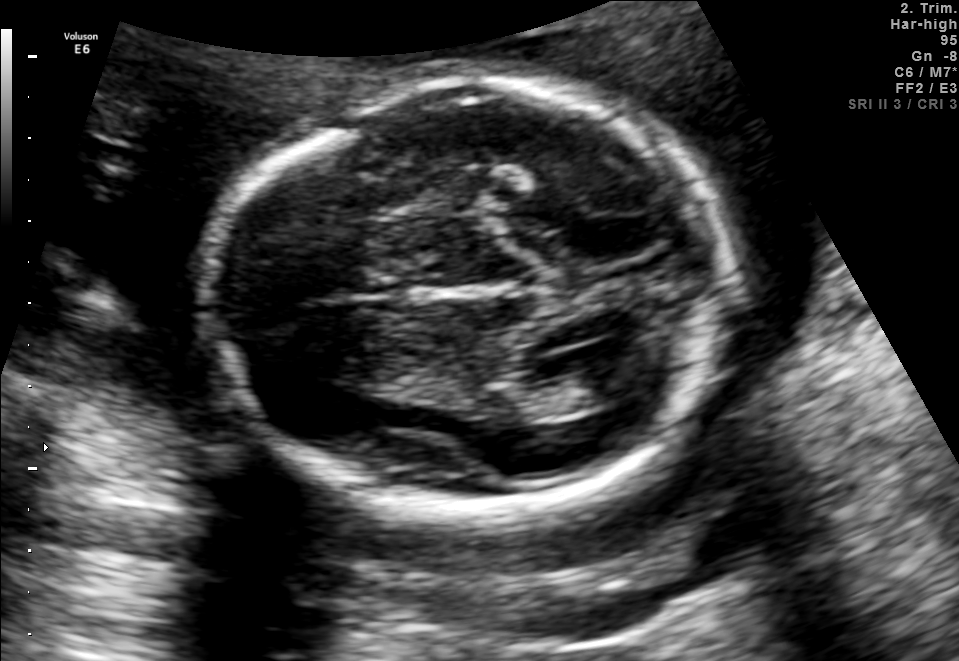
In this fetal brain, trans-ventricular plane, give the bounding box of the fetal head.

[202,76,747,515]